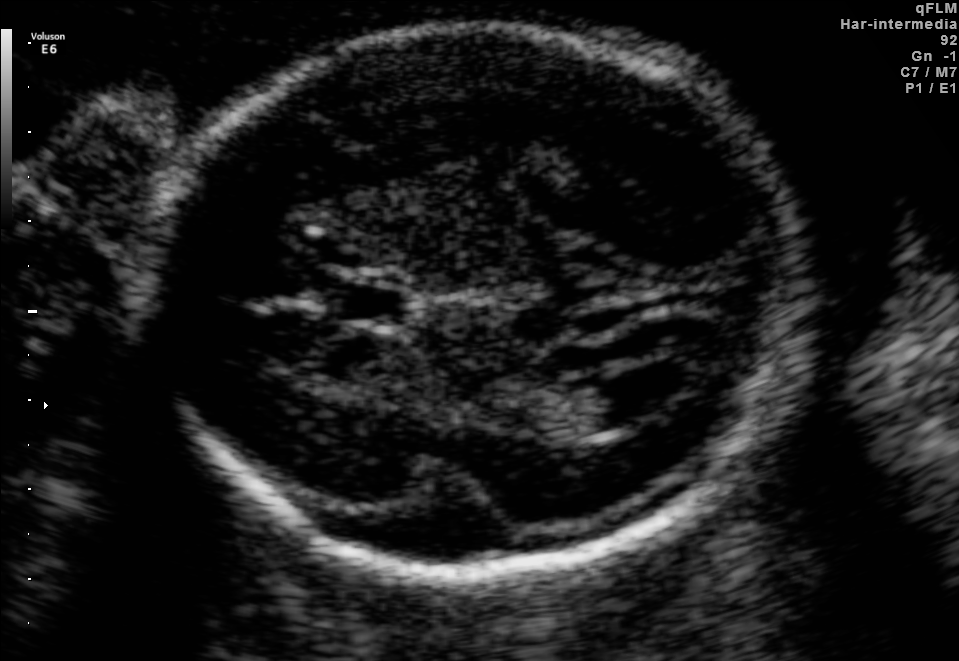
In this fetal brain, trans-ventricular plane, give the bounding box of the cavum septum pellucidum.

[317,276,425,331]